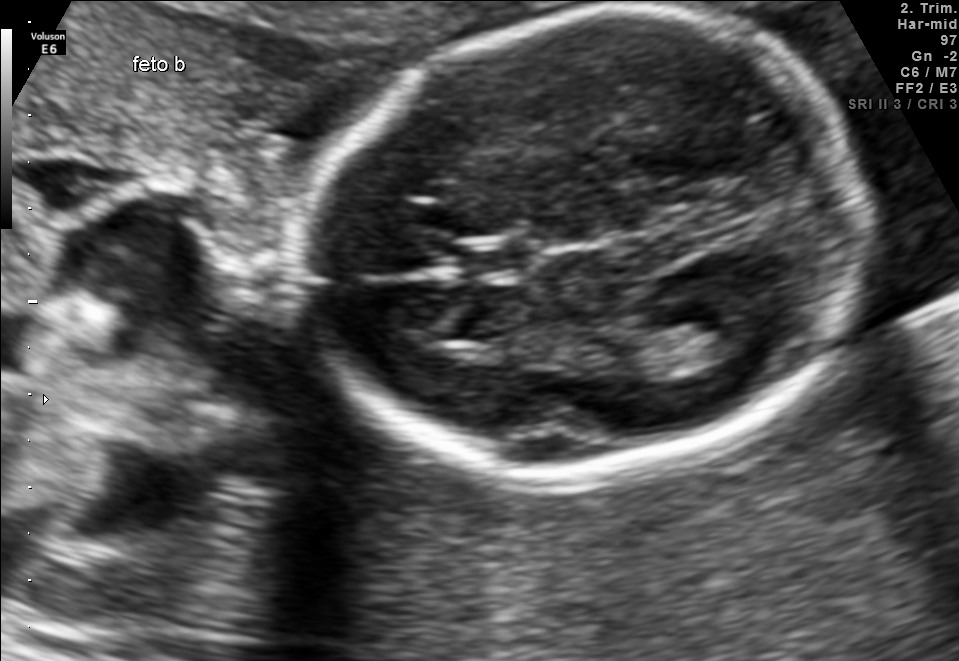
Fetal brain, trans-thalamic plane. Where is the fetal head?

Head bounding box: [302,16,861,475]